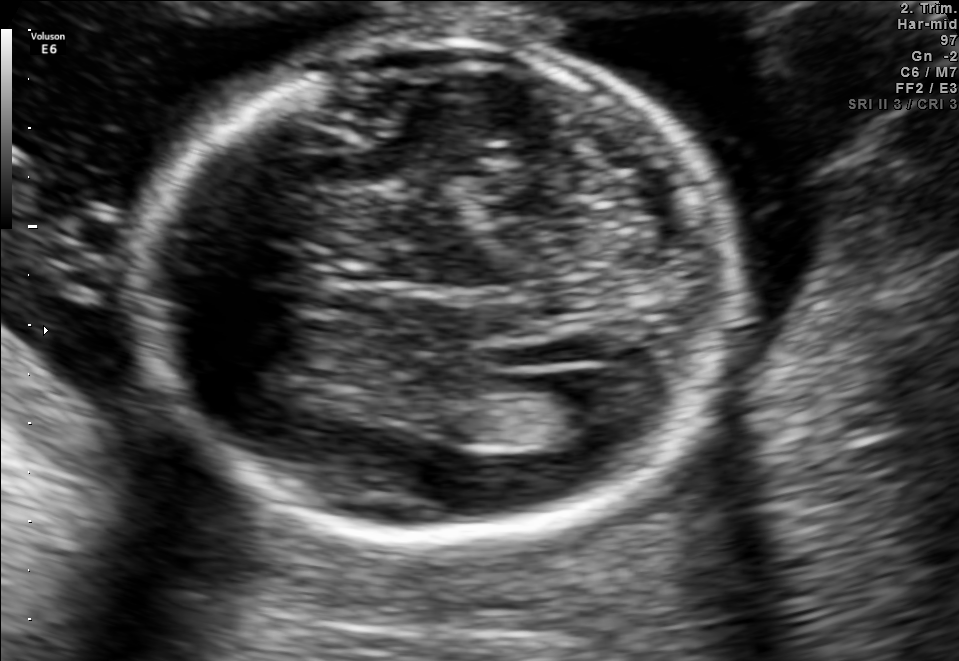
In this fetal brain, trans-ventricular plane, give the bounding box of the lateral ventricle.

[536,382,632,444]